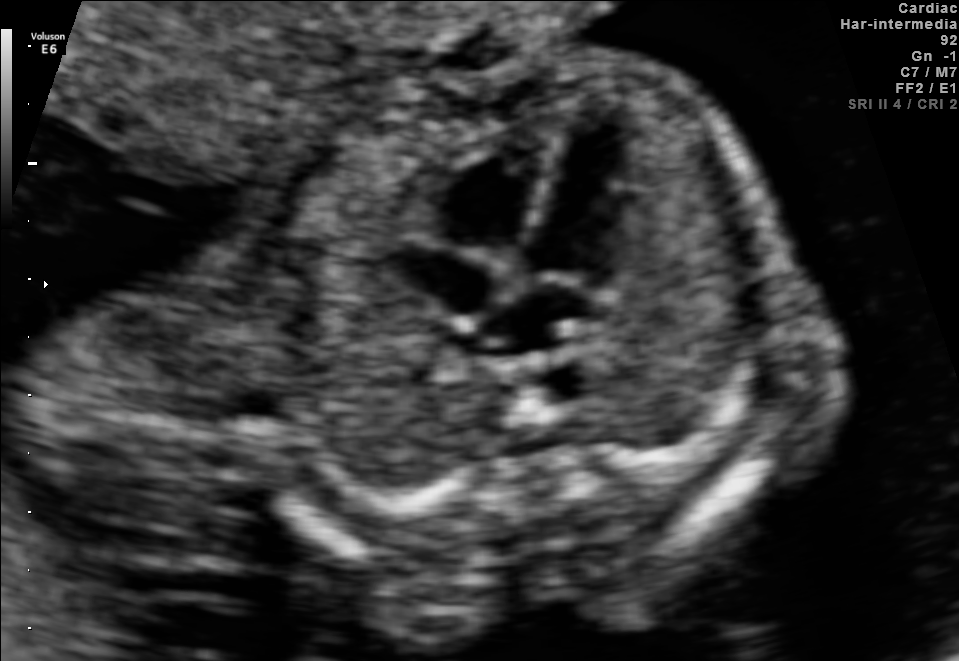
Which standard ultrasound plane is shown: fetal abdomen, fetal brain, fetal femur, fetal thorax, maternal cervix, or other? If it's fetal brain and one of the three standard brain planes (trans-thalamic, trans-cerebellum, trans-ventricular), name which.

Fetal thorax